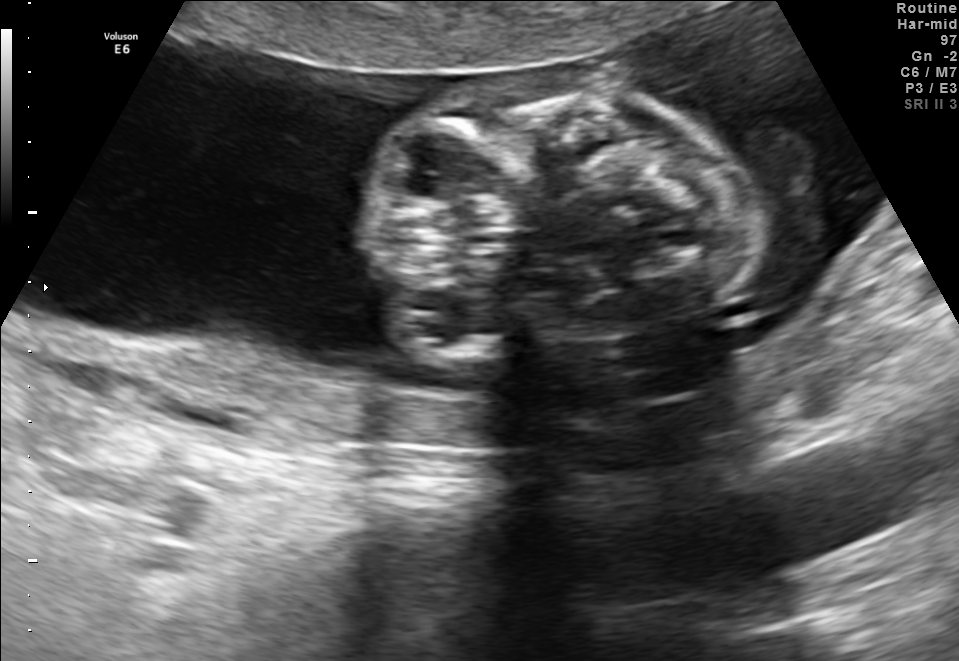
This is a 2D ultrasound frame. Does it show fetal abdomen, fetal brain, fetal femur, fetal thorax, maternal cervix, or other? If it's fetal brain and one of the three standard brain planes (trans-thalamic, trans-cerebellum, trans-ventricular), name which.

Fetal brain